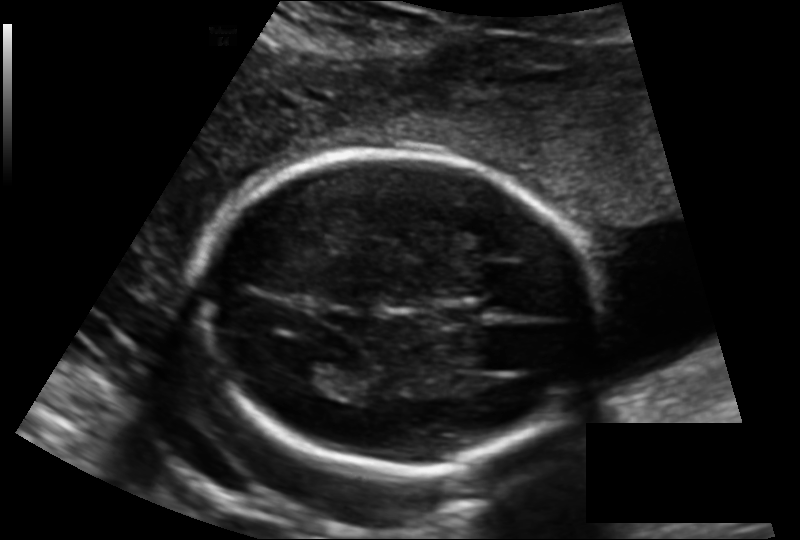
Fetal head ultrasound. Image width: 114.7 mm. Locate the lateral ventricle.

Lateral ventricle: [286,350,354,399]